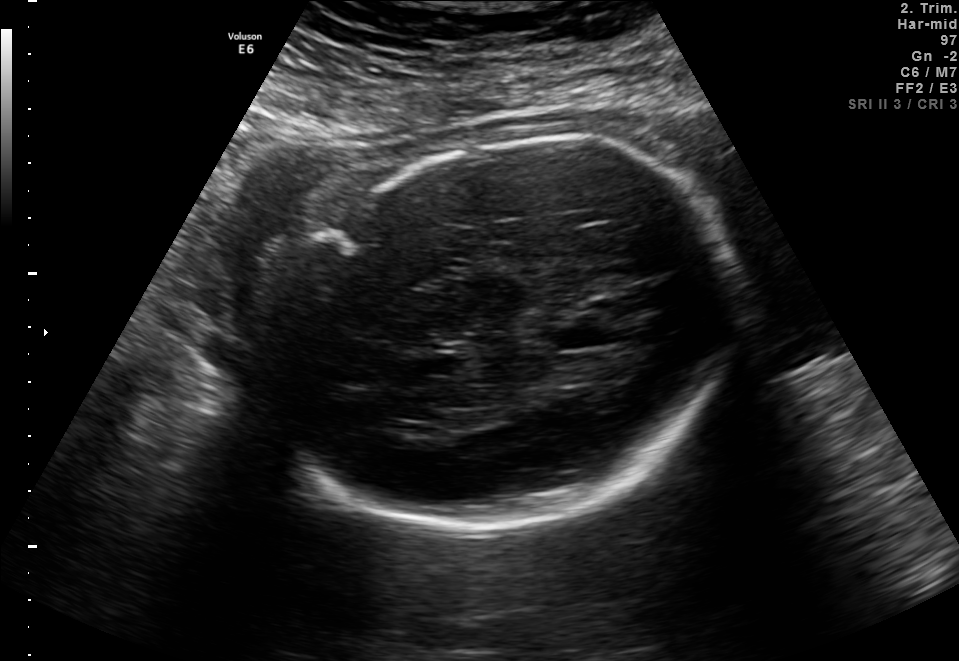
Which standard ultrasound plane is shown: fetal abdomen, fetal brain, fetal femur, fetal thorax, maternal cervix, or other? If it's fetal brain and one of the three standard brain planes (trans-thalamic, trans-cerebellum, trans-ventricular), name which.

Fetal brain (trans-thalamic plane)